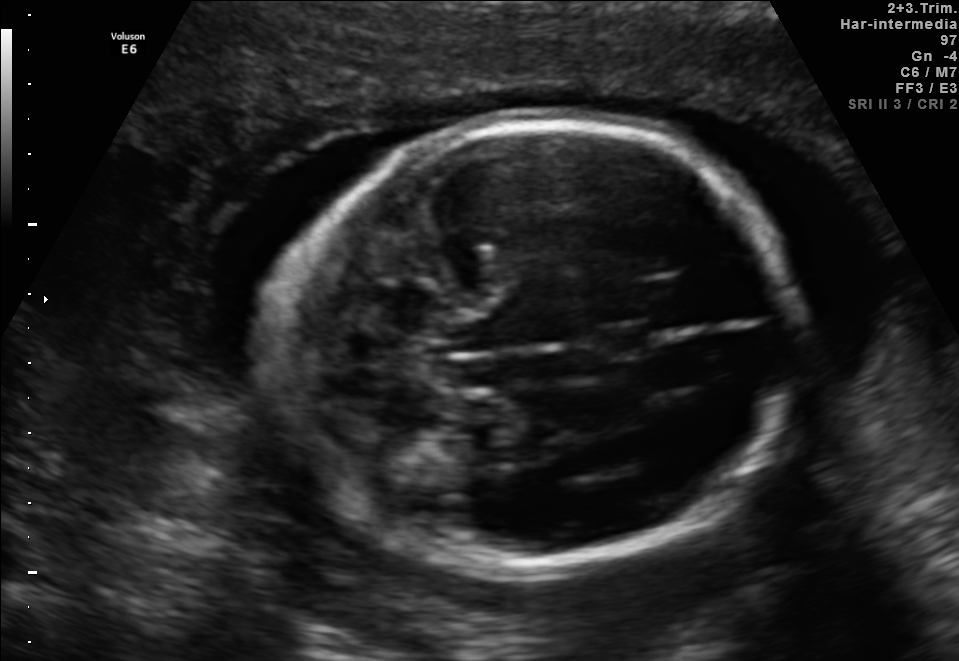
Identify the standard plane in this ultrasound image: fetal abdomen, fetal brain, fetal femur, fetal thorax, maternal cervix, or other. If it's fetal brain and one of the three standard brain planes (trans-thalamic, trans-cerebellum, trans-ventricular), name which.

Fetal brain (trans-cerebellum plane)